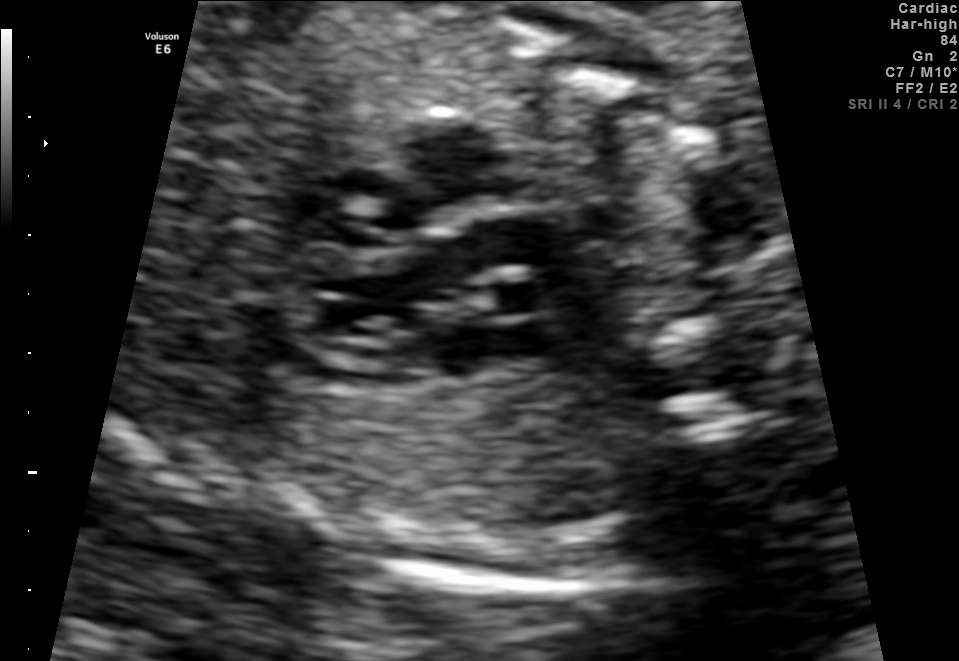
This is a 2D ultrasound frame. Does it show fetal abdomen, fetal brain, fetal femur, fetal thorax, maternal cervix, or other? If it's fetal brain and one of the three standard brain planes (trans-thalamic, trans-cerebellum, trans-ventricular), name which.

Fetal thorax